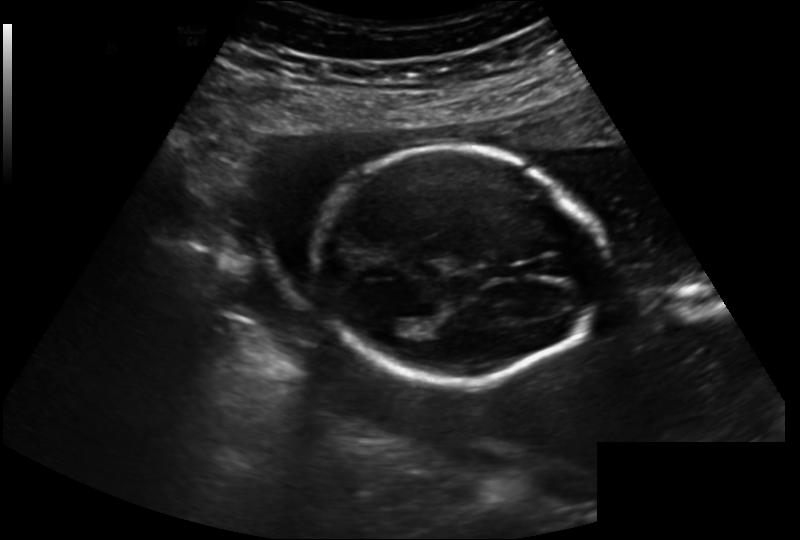
In this fetal head ultrasound, give bounding boxes for the head outline, cavum septum pellucidum (CSP), and lateral ventricle (LV), where visible. Image width: 161.6 mm.

Head: [312,146,601,382]